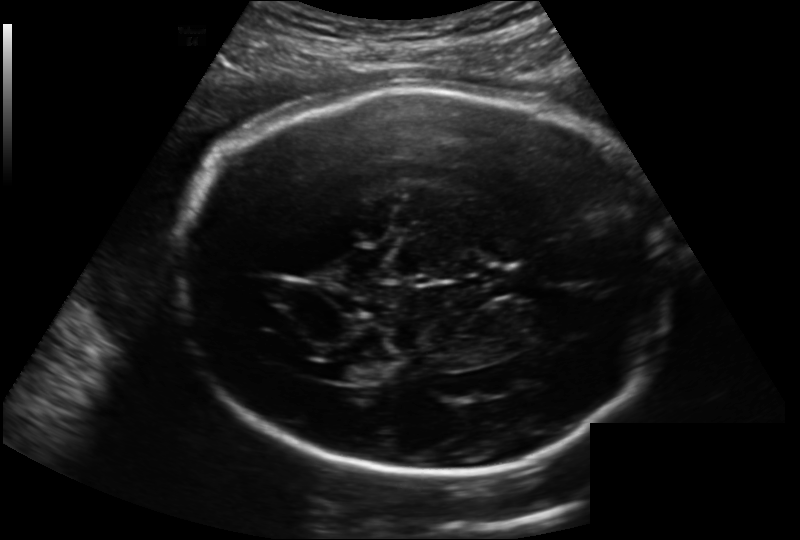
Fetal head ultrasound. Image width: 161.8 mm. Locate the fetal head and, if visible, the cavum septum pellucidum (CSP) and lateral ventricle (LV). Give bounding boxes as [x1,y1,x2,y2].

Head: [179,87,668,477]
CSP: [479,258,540,302]
Lateral ventricle: [332,360,377,382]